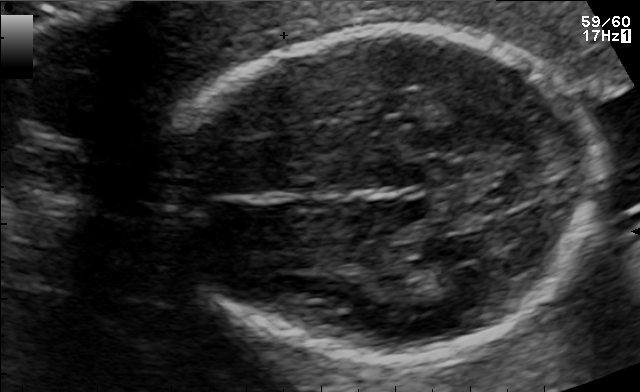
Fetal brain, trans-thalamic plane. Where is the fetal head?

Head bounding box: [169,27,599,362]